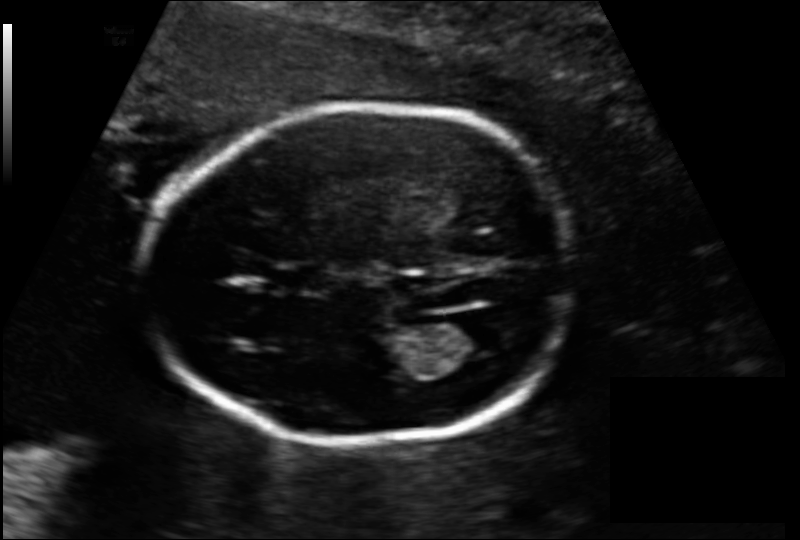
From this fetal ultrasound, estimate the head circumference (image width 109.4 mm).

Head circumference: 171.1 mm.